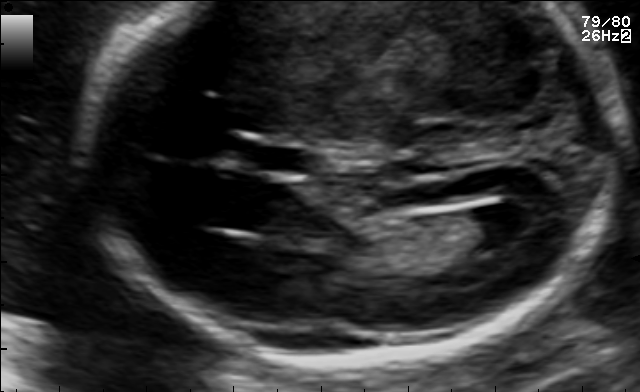
In this fetal brain, trans-ventricular plane, give the bounding box of the lateral ventricle.

[454,196,540,254]